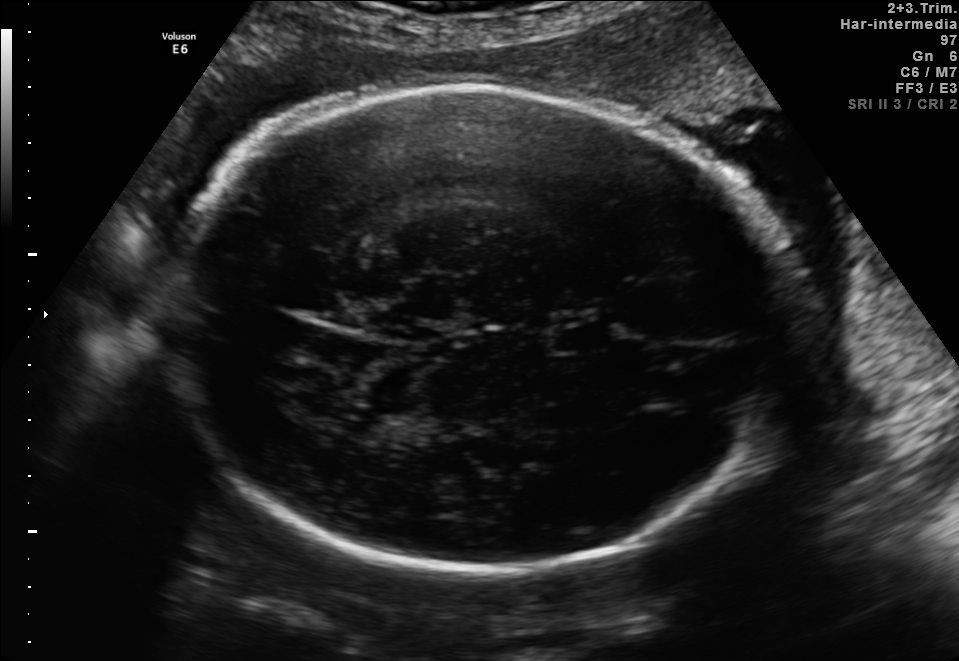
In this fetal brain, trans-thalamic plane, give bounding boxes for the head outline, cavum septum pellucidum (CSP), and lateral ventricle (LV), where visible.

Head: [174,84,801,575]
CSP: [553,324,615,352]